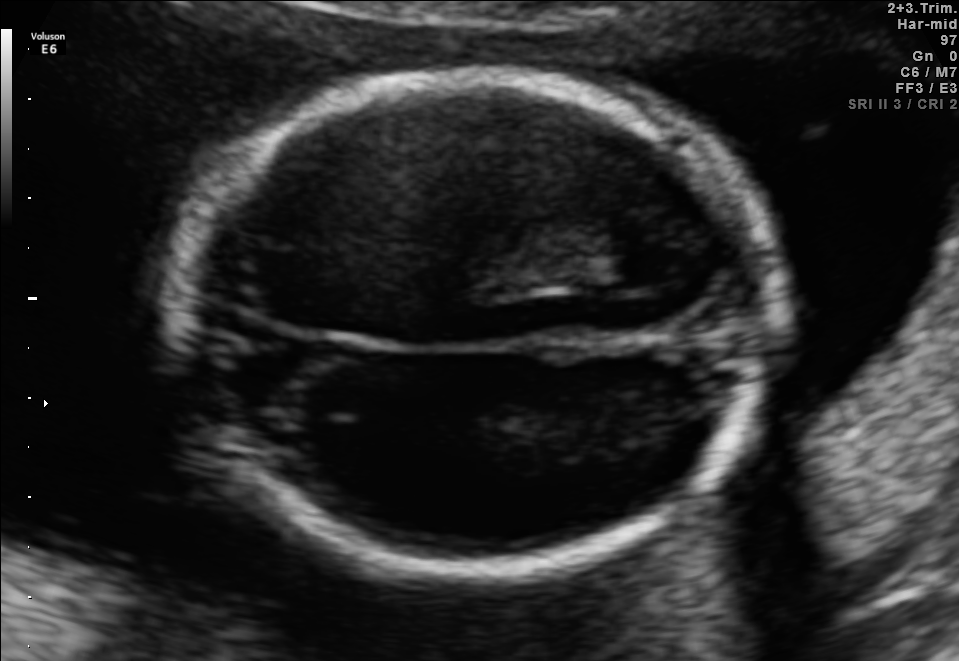
Which standard ultrasound plane is shown: fetal abdomen, fetal brain, fetal femur, fetal thorax, maternal cervix, or other? If it's fetal brain and one of the three standard brain planes (trans-thalamic, trans-cerebellum, trans-ventricular), name which.

Fetal brain (trans-thalamic plane)